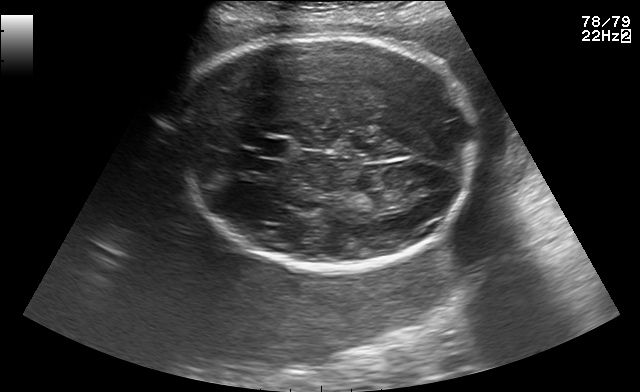
Fetal brain, trans-thalamic plane. Locate the fetal head and, if visible, the cavum septum pellucidum (CSP) and lateral ventricle (LV). Give bounding boxes as [x1,y1,x2,y2].

Head: [173,33,481,271]
CSP: [253,136,291,160]